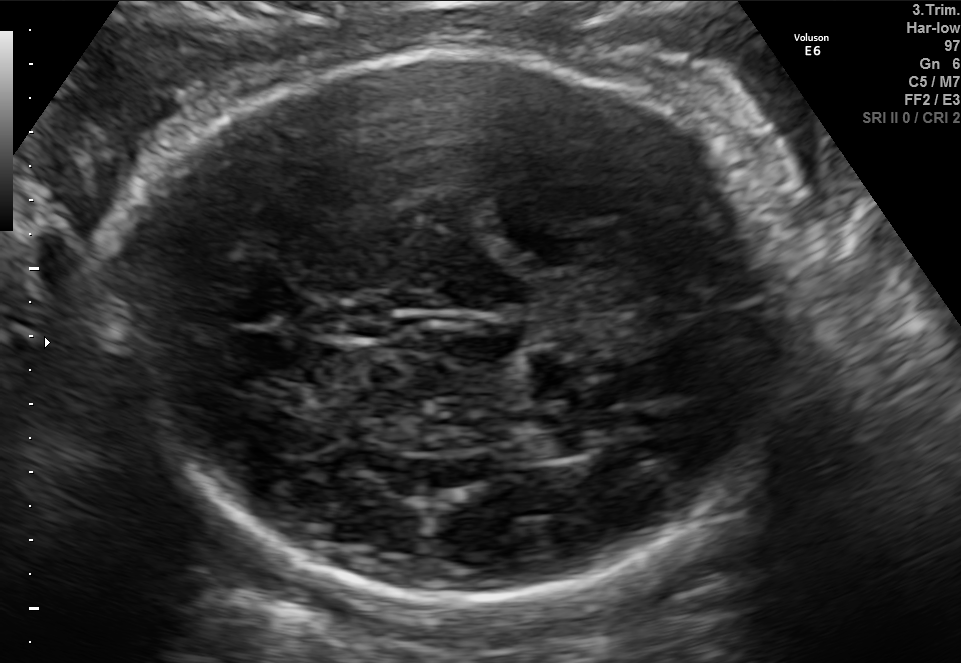
Fetal brain, trans-thalamic plane. Locate the lateral ventricle.

Lateral ventricle: [536,426,594,461]